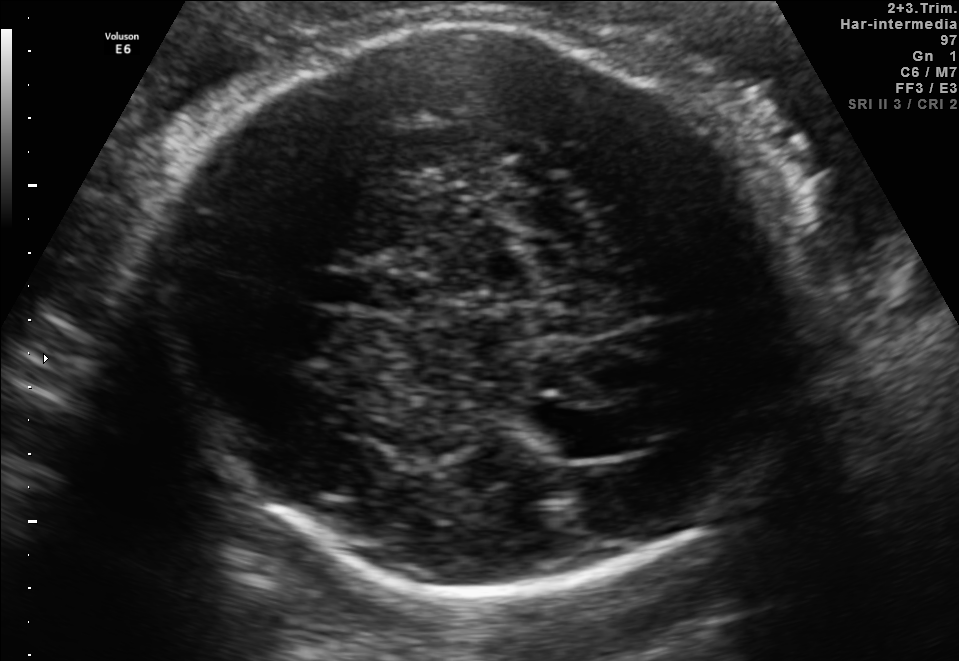
Fetal brain, trans-thalamic plane. Locate the fetal head and, if visible, the cavum septum pellucidum (CSP) and lateral ventricle (LV). Give bounding boxes as [x1,y1,x2,y2].

Head: [148,20,831,591]
CSP: [318,268,403,313]
Lateral ventricle: [537,405,631,463]